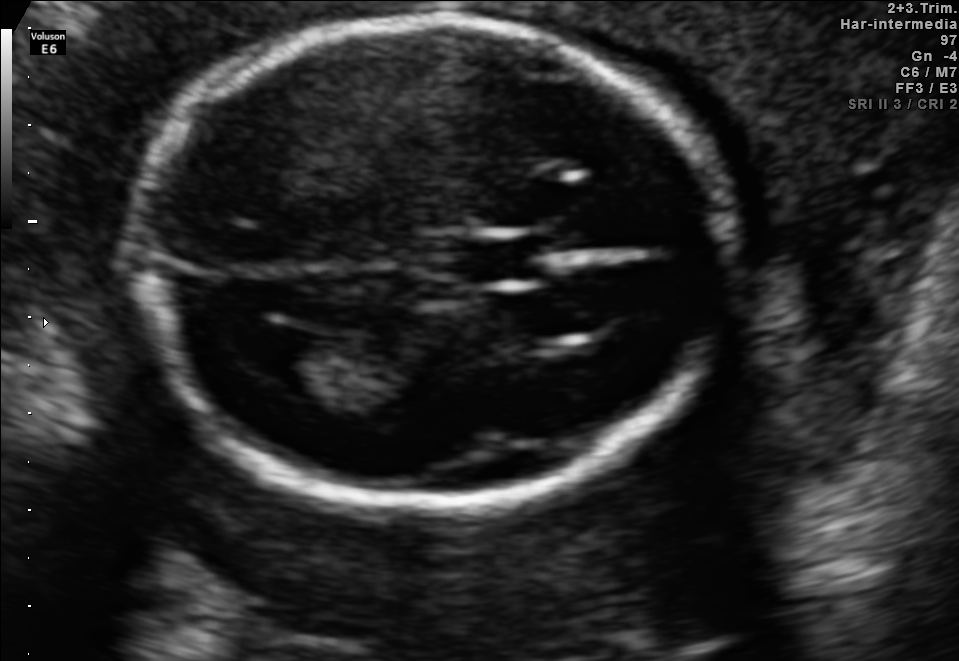
In this fetal brain, trans-ventricular plane, give the bounding box of the fetal head.

[120,13,741,512]